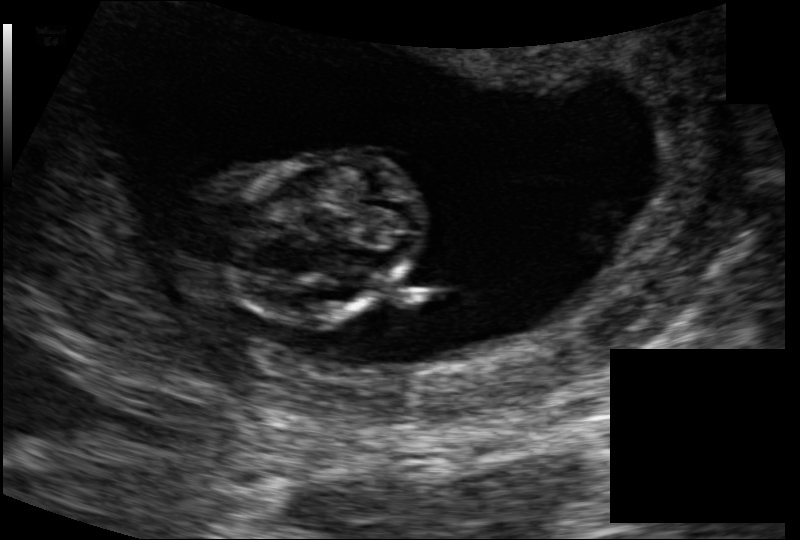
Estimate the fetal head circumference from this 2D ultrasound.

Head circumference: 69.8 mm (image width 92.7 mm).